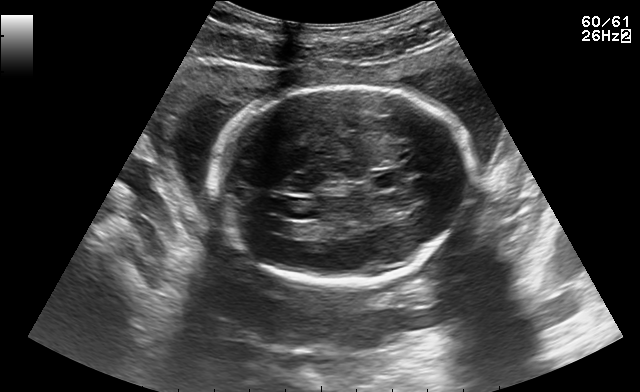
Fetal brain, trans-ventricular plane. Where is the lateral ventricle?

Lateral ventricle bounding box: [263,217,290,234]